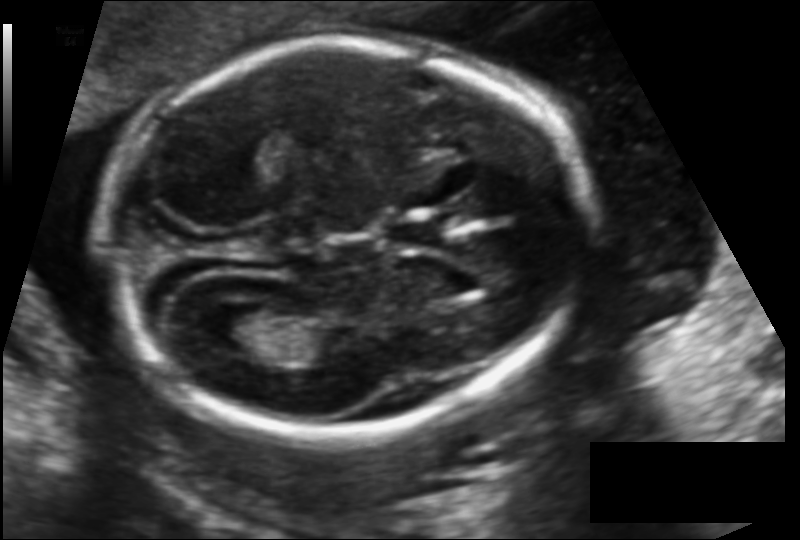
Fetal head ultrasound. Image width: 98.7 mm. Where is the cavum septum pellucidum?

CSP bounding box: [386,211,451,252]